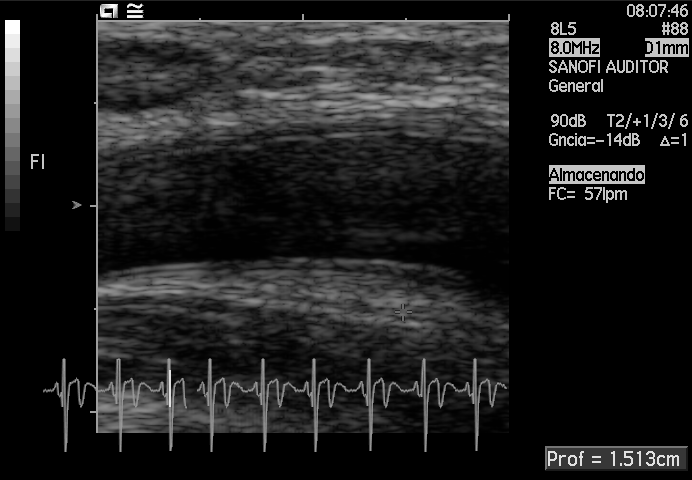
Classify this ultrasound image as one of these — fetal abdomen, fetal brain, fetal femur, fetal thorax, maternal cervix, or other. If it's fetal brain and one of the three standard brain planes (trans-thalamic, trans-cerebellum, trans-ventricular), name which.

Other